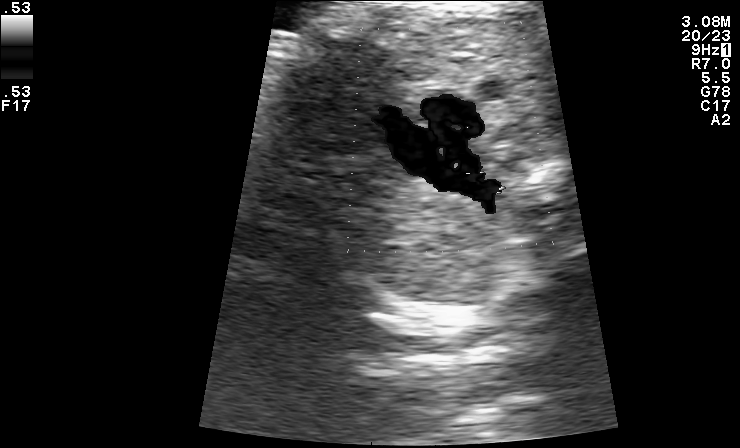
This is a 2D ultrasound frame. Does it show fetal abdomen, fetal brain, fetal femur, fetal thorax, maternal cervix, or other? If it's fetal brain and one of the three standard brain planes (trans-thalamic, trans-cerebellum, trans-ventricular), name which.

Other